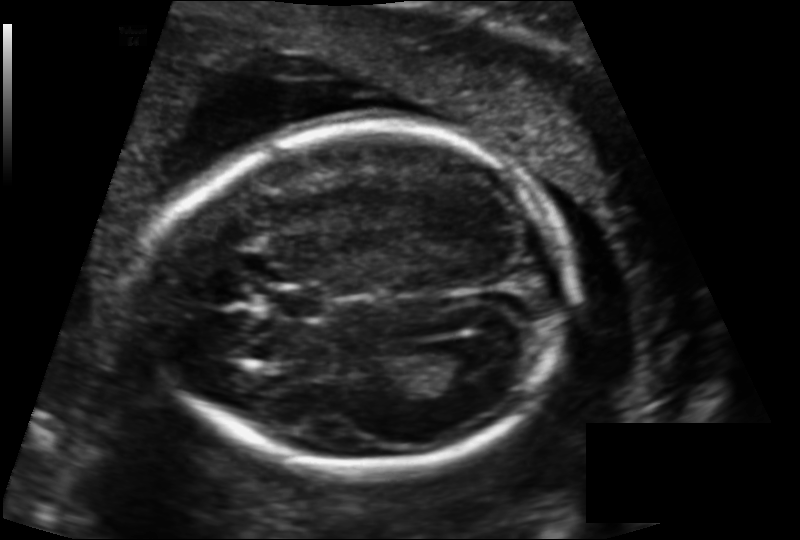
Estimate the fetal head circumference from this 2D ultrasound.

Head circumference: 168.4 mm (image width 109.5 mm).